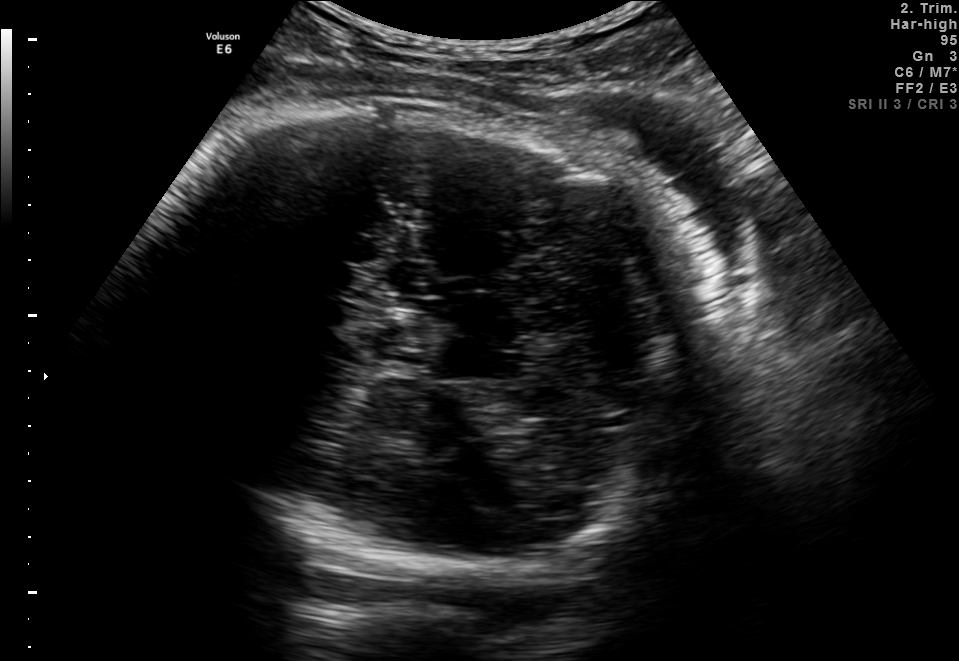
In this fetal brain, trans-thalamic plane, give the bounding box of the fetal head.

[131,105,686,570]